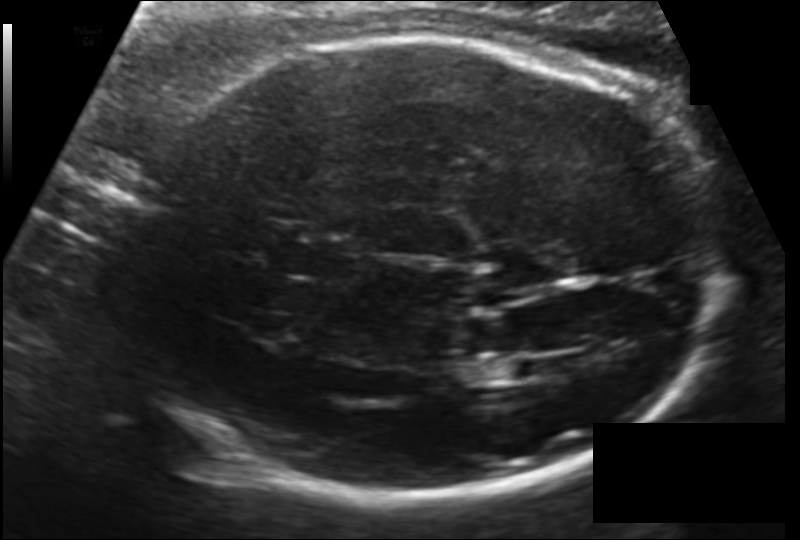
Fetal head ultrasound. Image width: 120.6 mm. Where is the cavum septum pellucidum?

CSP bounding box: [282,241,355,277]